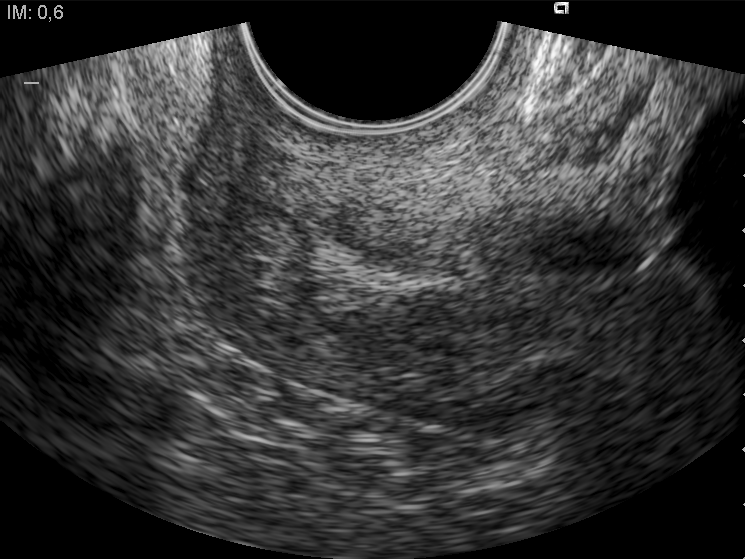
Classify this ultrasound image as one of these — fetal abdomen, fetal brain, fetal femur, fetal thorax, maternal cervix, or other. If it's fetal brain and one of the three standard brain planes (trans-thalamic, trans-cerebellum, trans-ventricular), name which.

Maternal cervix